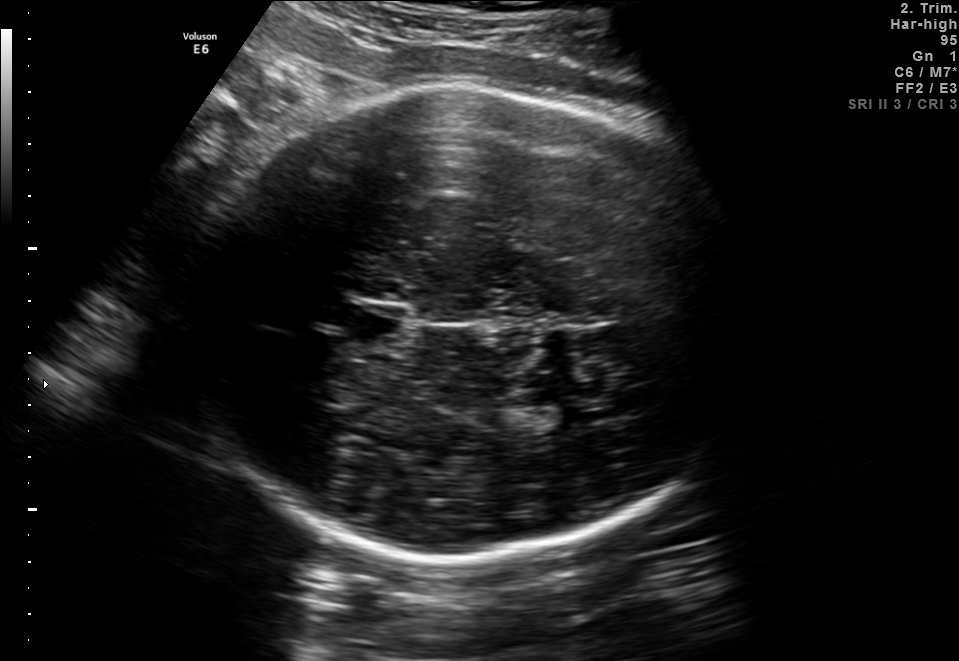
Fetal brain, trans-thalamic plane. Where is the cavum septum pellucidum?

CSP bounding box: [333,301,408,351]